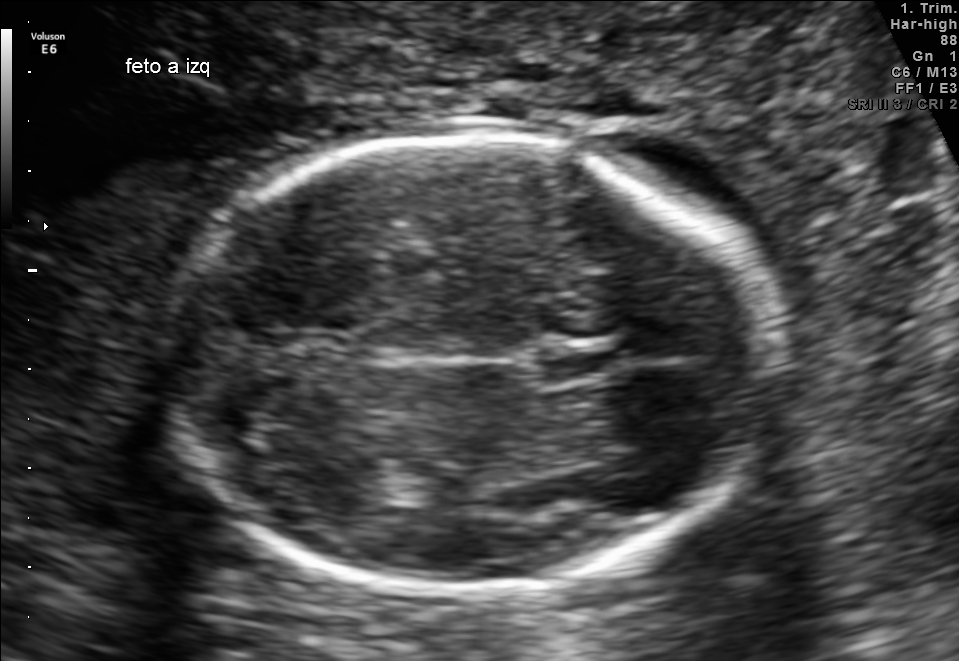
In this fetal brain, trans-thalamic plane, give bounding boxes for the head outline, cavum septum pellucidum (CSP), and lateral ventricle (LV), where visible.

Head: [163,137,780,590]
CSP: [539,342,619,380]